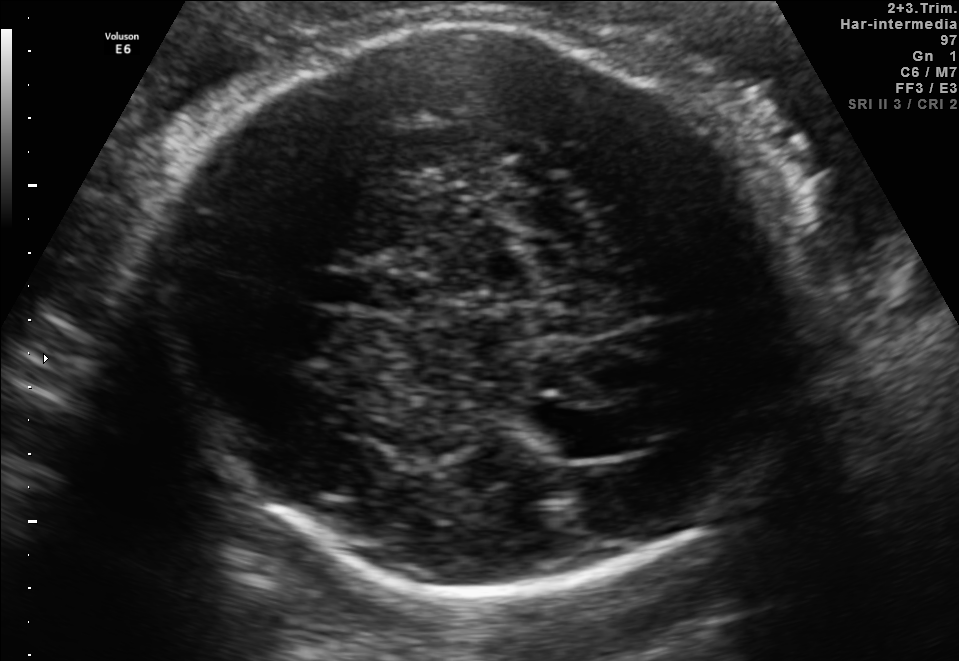
Fetal brain, trans-thalamic plane. Locate the cavum septum pellucidum.

CSP: [318,268,403,313]